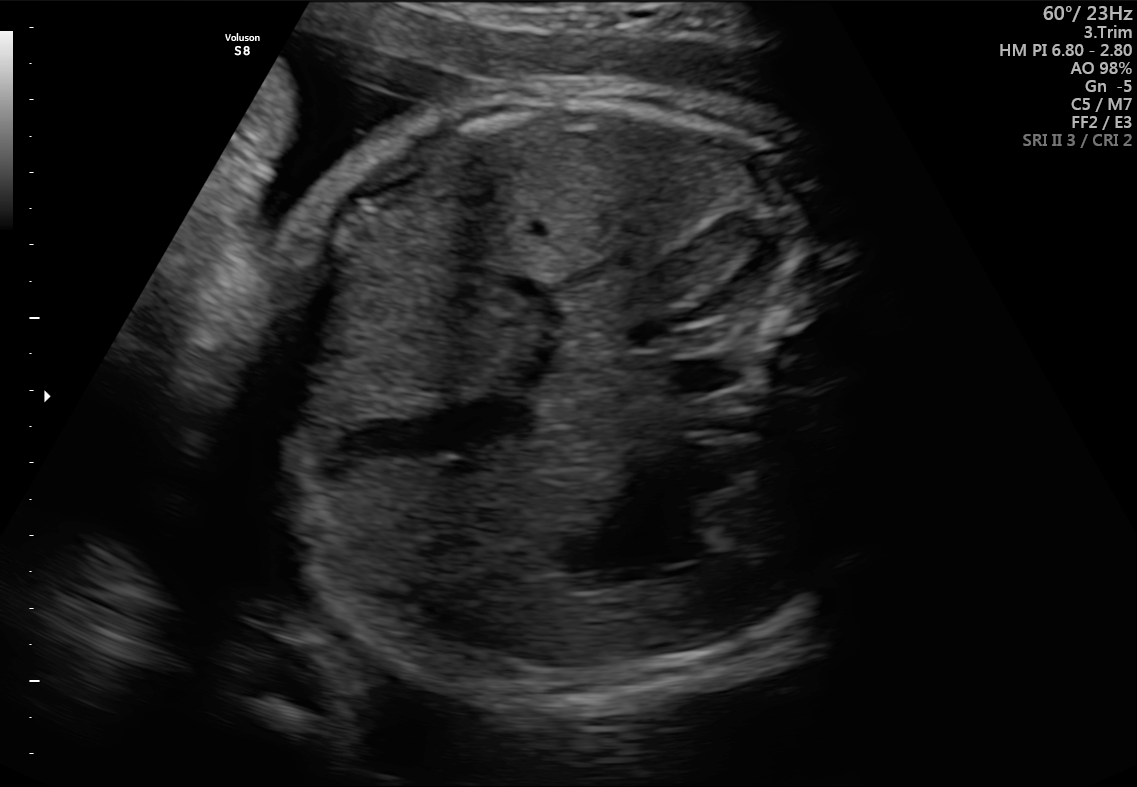
Identify the standard plane in this ultrasound image: fetal abdomen, fetal brain, fetal femur, fetal thorax, maternal cervix, or other. If it's fetal brain and one of the three standard brain planes (trans-thalamic, trans-cerebellum, trans-ventricular), name which.

Fetal abdomen